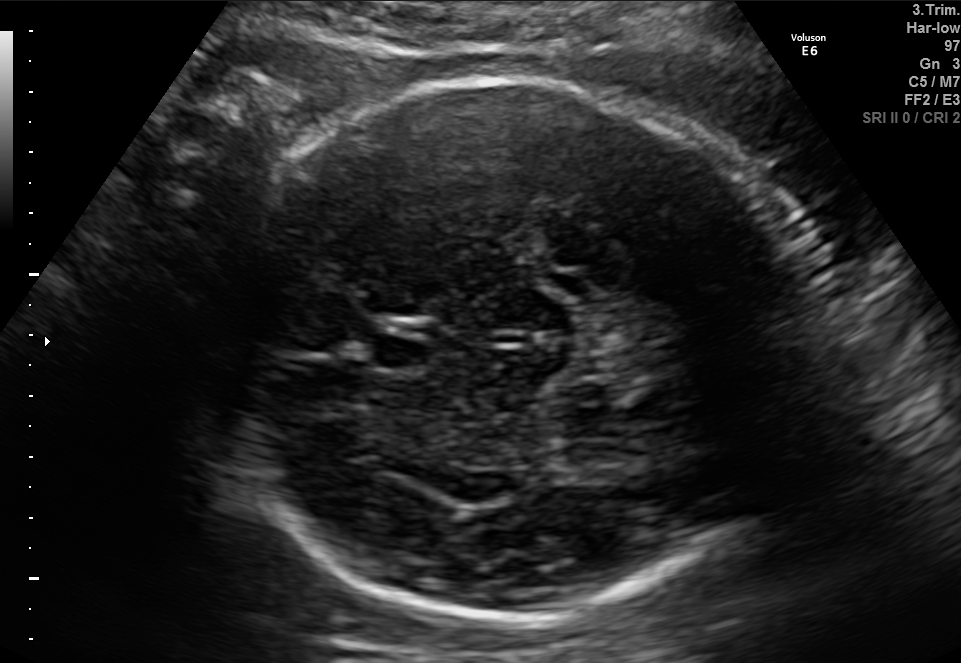
Fetal brain, trans-thalamic plane. Locate the cavum septum pellucidum.

CSP: [373,334,433,371]